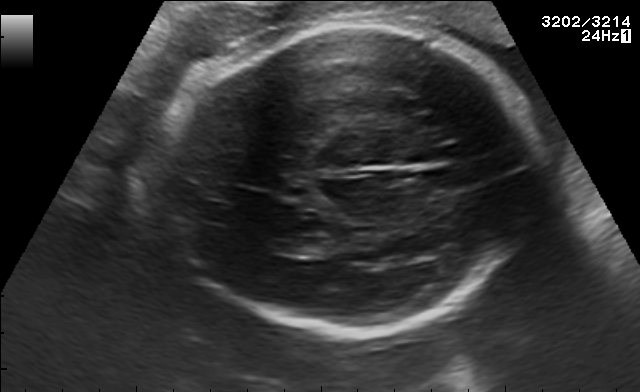
In this fetal brain, trans-thalamic plane, give bounding boxes for the head outline, cavum septum pellucidum (CSP), and lateral ventricle (LV), where visible.

Head: [157,23,535,337]
Lateral ventricle: [277,236,331,256]